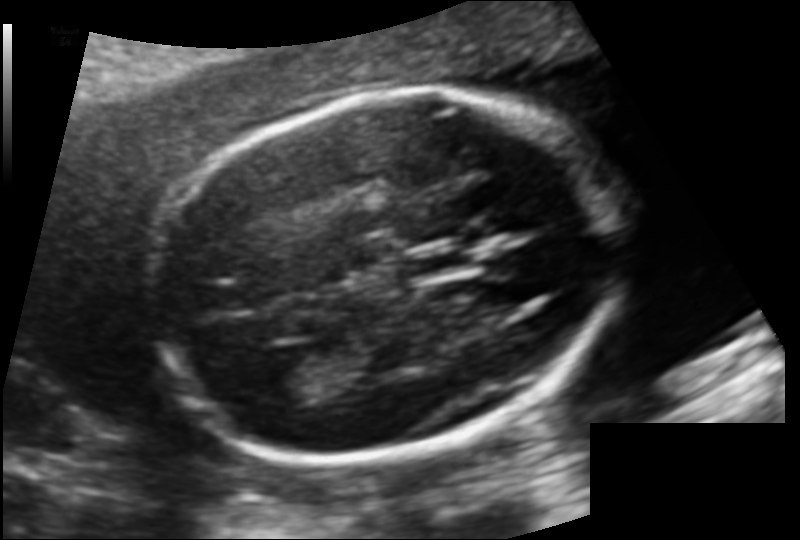
From this fetal ultrasound, estimate the head circumference (image width 96.3 mm).

Head circumference: 163.3 mm.